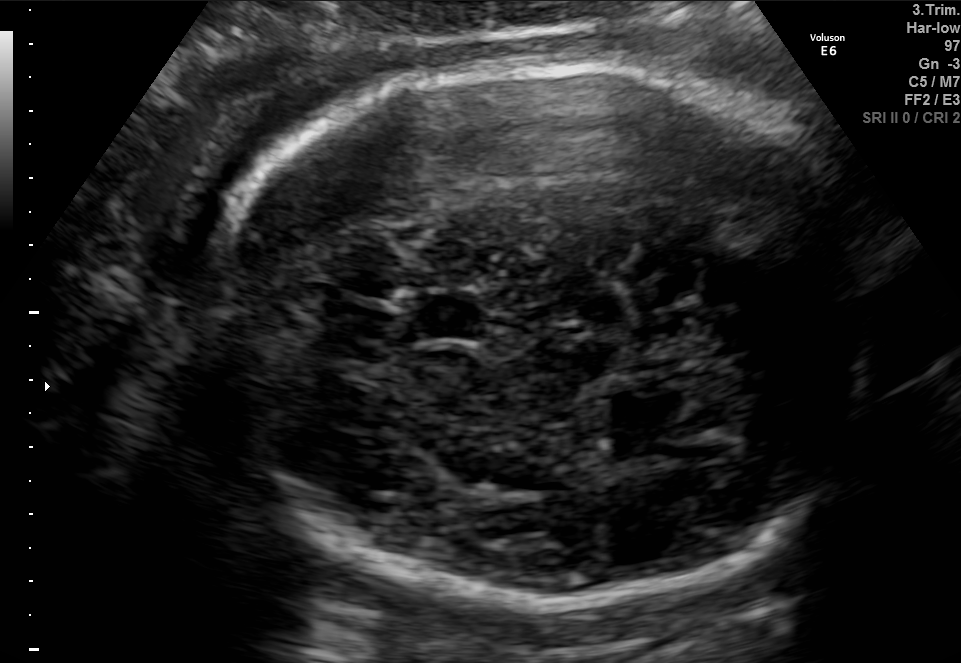
In this fetal brain, trans-thalamic plane, give the bounding box of the fetal head.

[191,61,894,594]